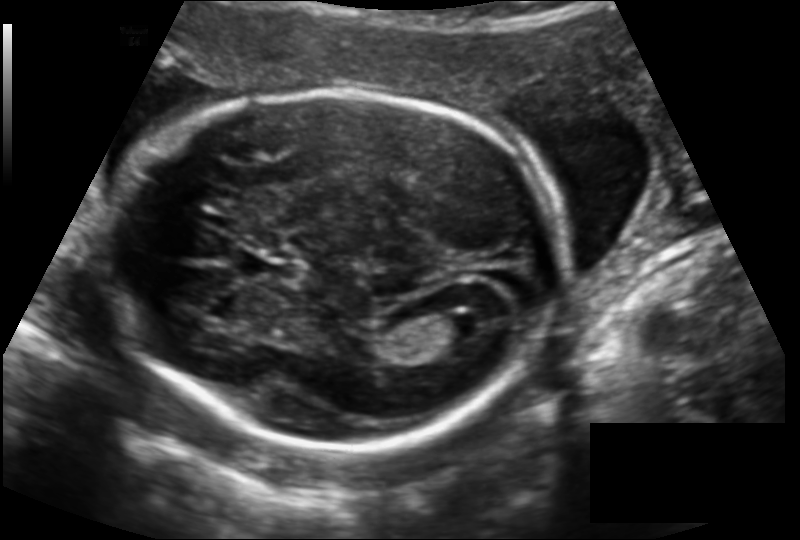
Fetal head ultrasound. Image width: 113.5 mm. Locate the fetal head.

Head: [133,93,555,445]